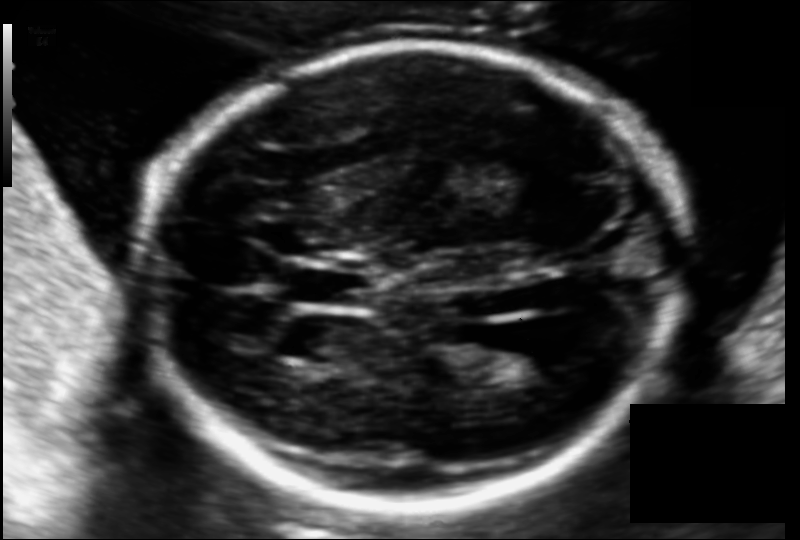
In this fetal head ultrasound, give the bounding box of the lateral ventricle. Image width: 94.4 mm.

[470,330,560,388]